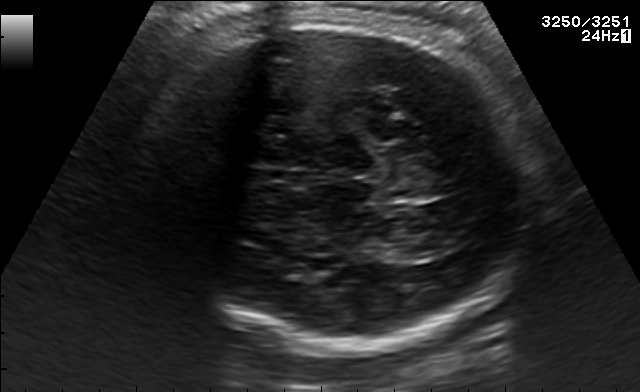
Fetal brain, trans-thalamic plane. Where is the fetal head?

Head bounding box: [143,20,533,349]